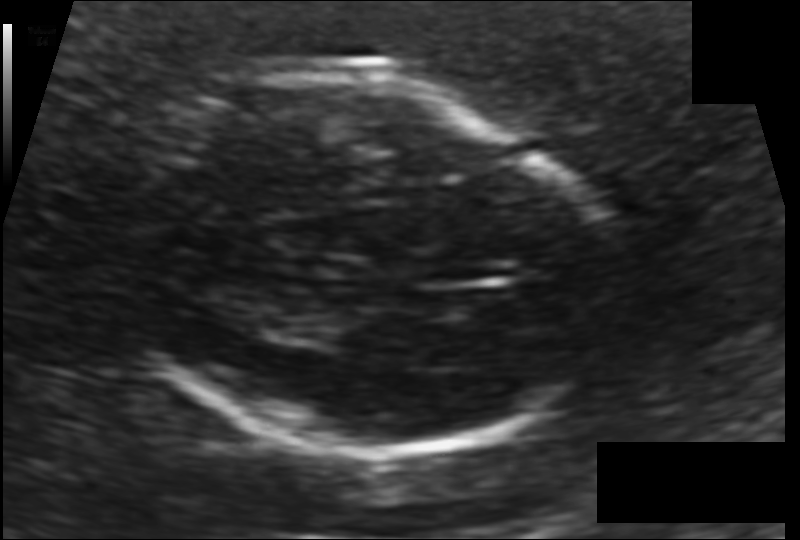
Estimate the fetal head circumference from this 2D ultrasound.

Head circumference: 180.0 mm (image width 105.5 mm).